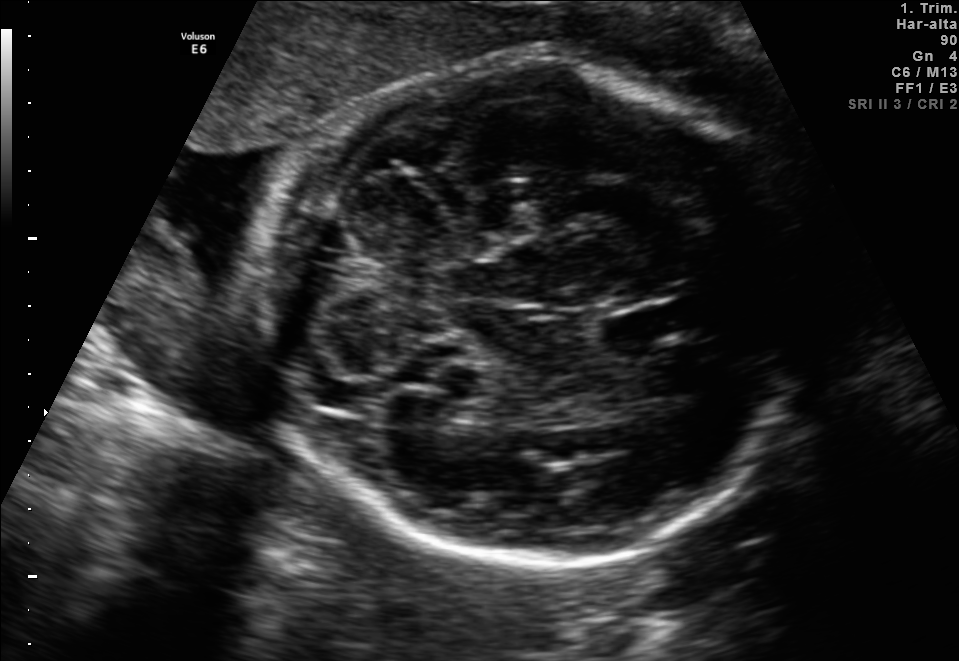
Fetal brain, trans-cerebellum plane. Where is the fetal head?

Head bounding box: [251,51,798,568]